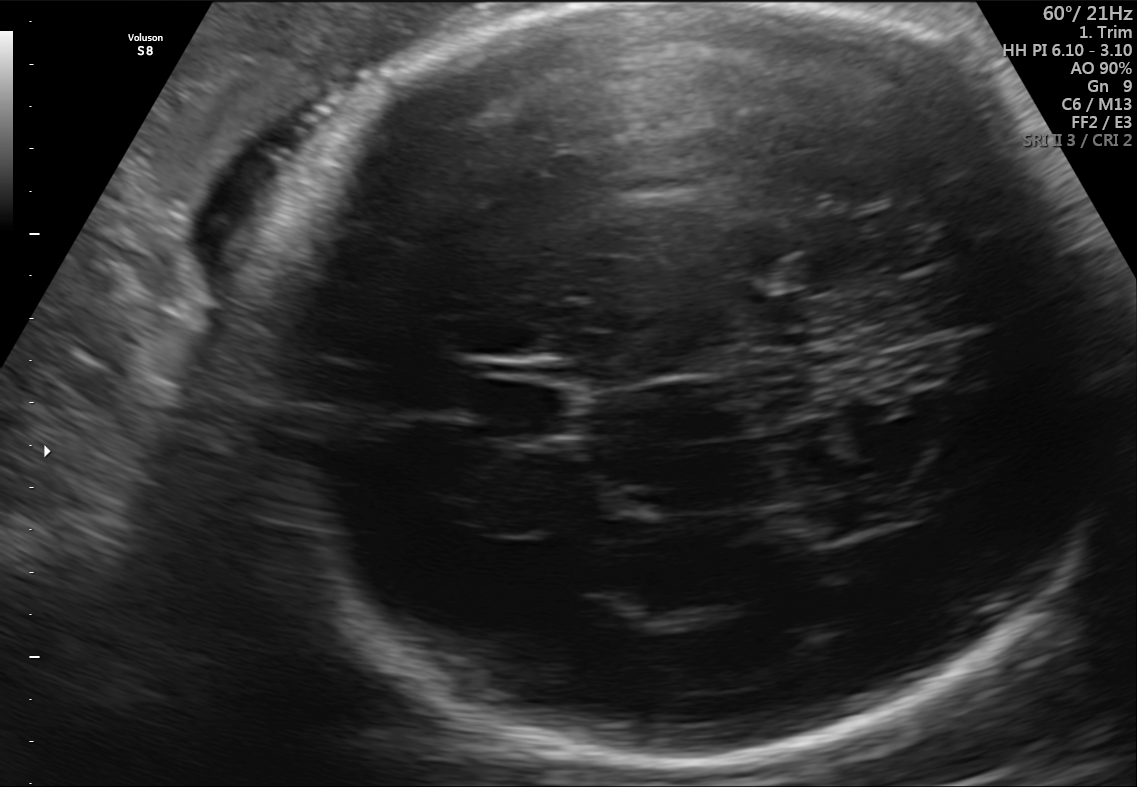
Identify the standard plane in this ultrasound image: fetal abdomen, fetal brain, fetal femur, fetal thorax, maternal cervix, or other. If it's fetal brain and one of the three standard brain planes (trans-thalamic, trans-cerebellum, trans-ventricular), name which.

Fetal brain (trans-thalamic plane)